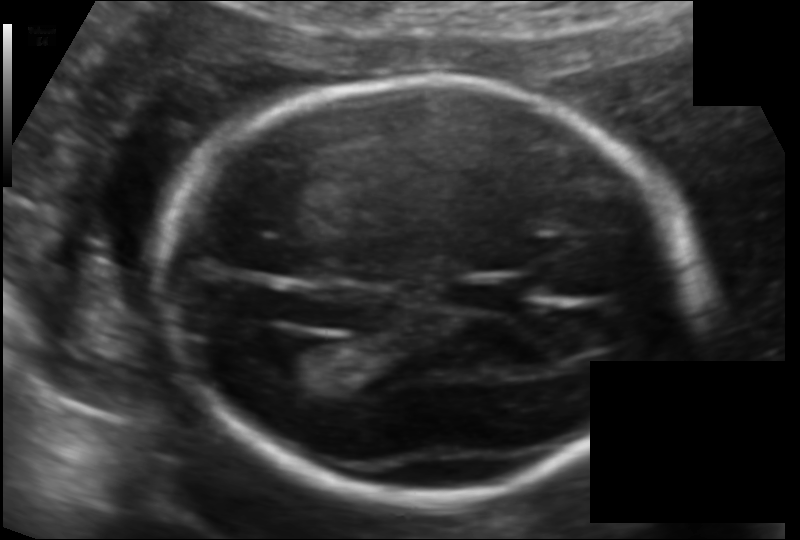
Fetal head ultrasound. Image width: 94.6 mm. Locate the fetal head.

Head: [162,78,697,498]